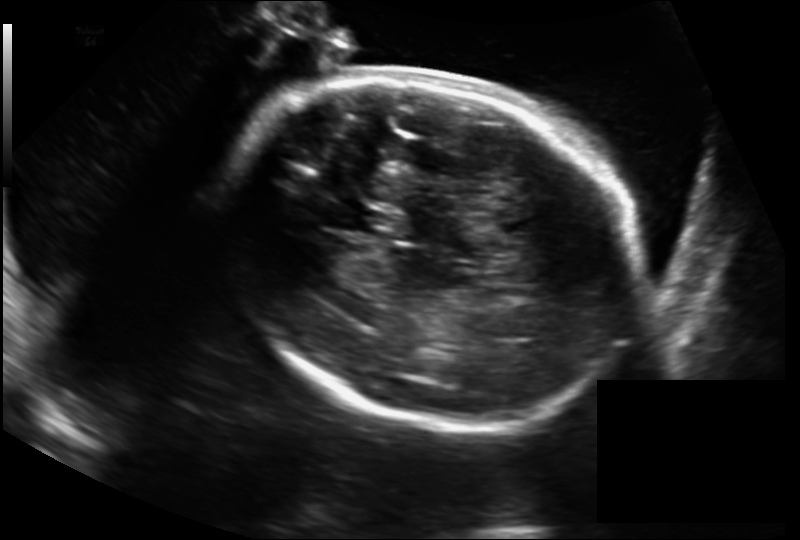
Estimate the fetal head circumference from this 2D ultrasound.

Head circumference: 260.8 mm (image width 169.0 mm).